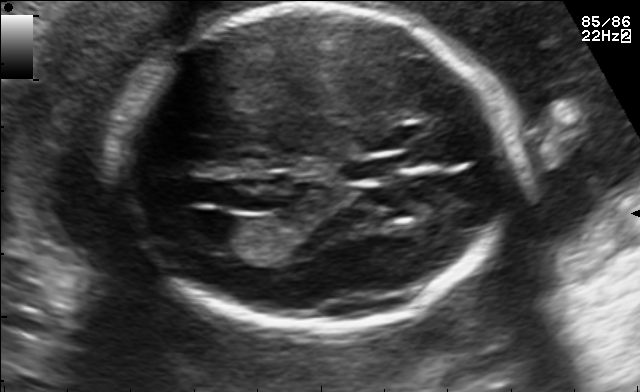
Classify this ultrasound image as one of these — fetal abdomen, fetal brain, fetal femur, fetal thorax, maternal cervix, or other. If it's fetal brain and one of the three standard brain planes (trans-thalamic, trans-cerebellum, trans-ventricular), name which.

Fetal brain (trans-ventricular plane)